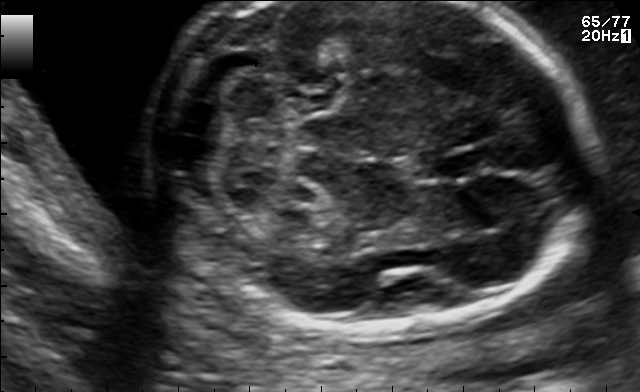
Classify this ultrasound image as one of these — fetal abdomen, fetal brain, fetal femur, fetal thorax, maternal cervix, or other. If it's fetal brain and one of the three standard brain planes (trans-thalamic, trans-cerebellum, trans-ventricular), name which.

Fetal brain (trans-cerebellum plane)